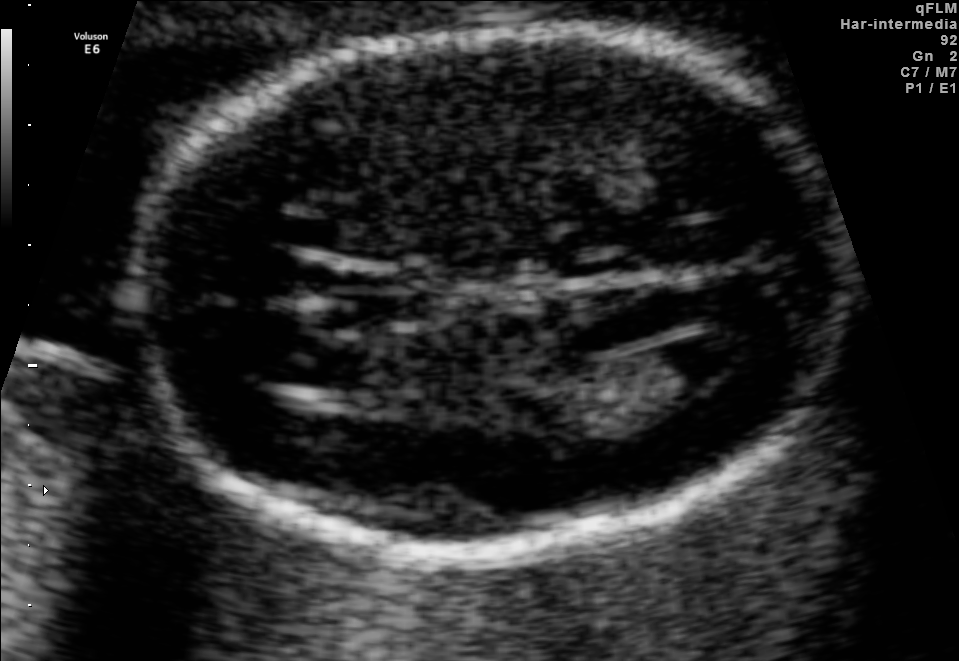
Fetal brain, trans-ventricular plane. Where is the lateral ventricle?

Lateral ventricle bounding box: [643,323,755,406]